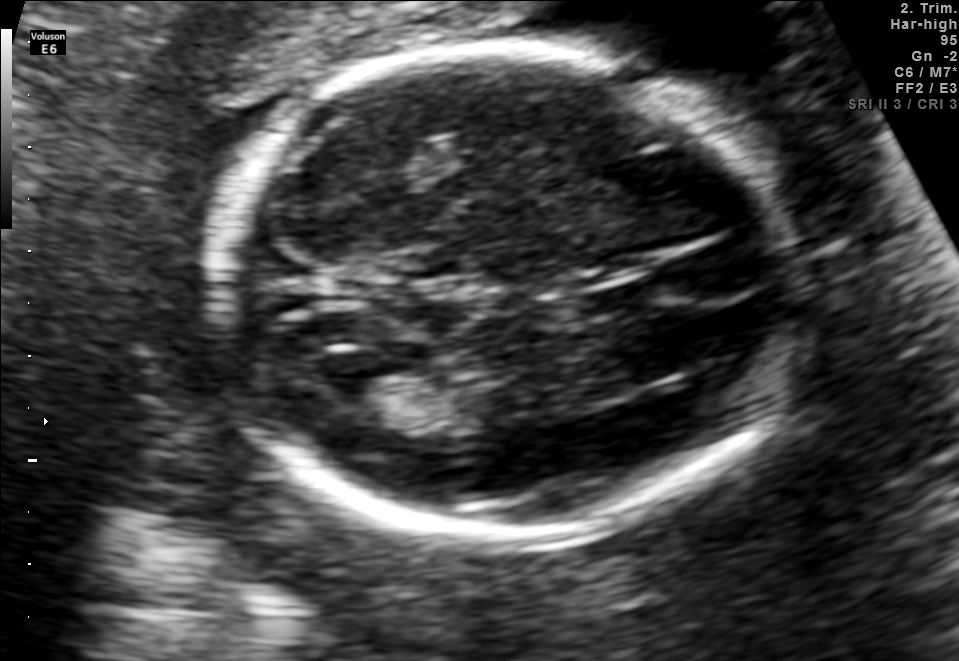
Fetal brain, trans-ventricular plane. Locate the fetal head and, if visible, the cavum septum pellucidum (CSP) and lateral ventricle (LV). Give bounding boxes as [x1,y1,x2,y2].

Head: [192,37,825,550]
CSP: [581,270,667,321]
Lateral ventricle: [301,333,393,412]